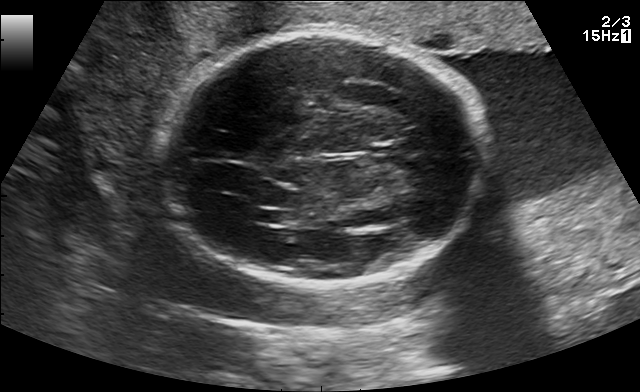
Fetal brain, trans-thalamic plane. Where is the fetal head?

Head bounding box: [160,34,484,285]